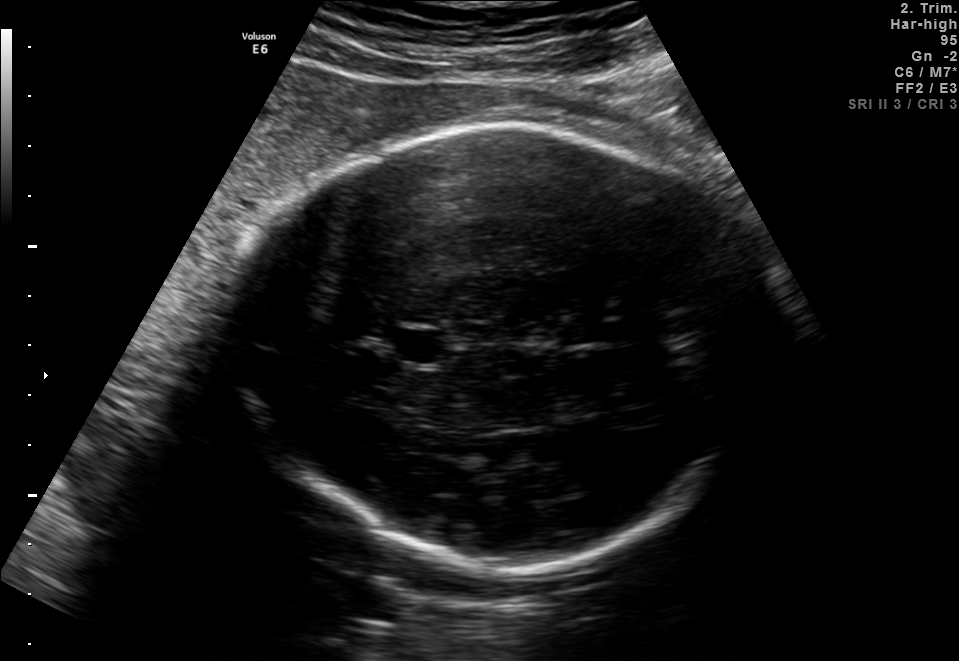
Fetal brain, trans-thalamic plane. Locate the cavum septum pellucidum.

CSP: [390,328,447,366]